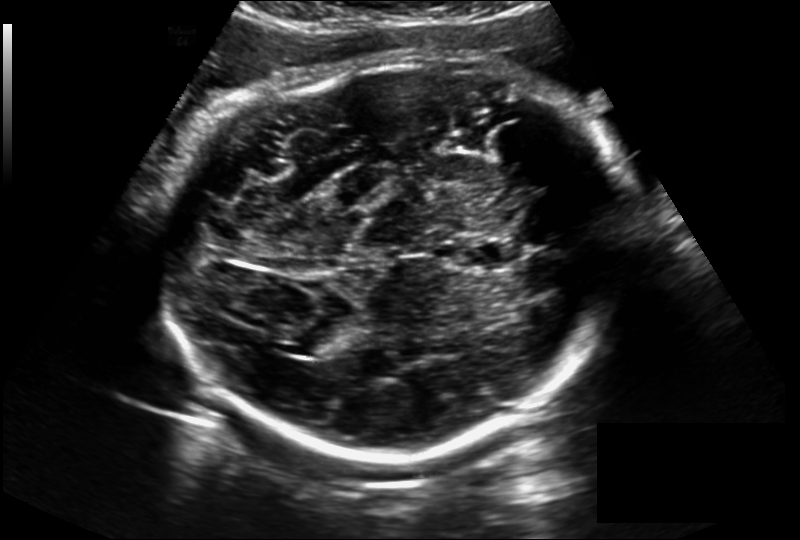
Fetal head ultrasound. Image width: 182.1 mm. Locate the fetal head.

Head: [166,55,632,459]